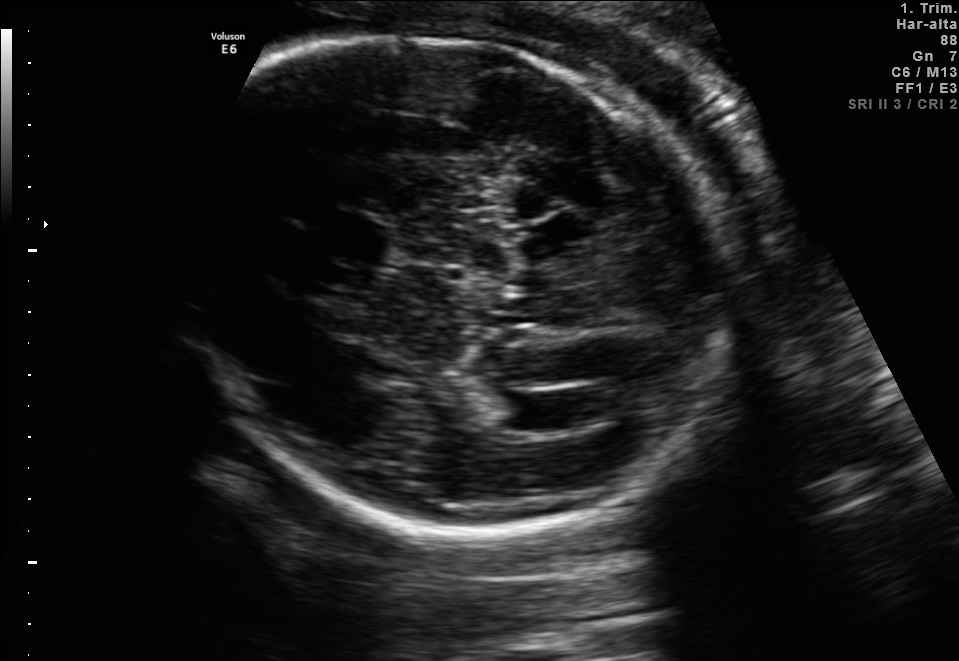
Fetal brain, trans-ventricular plane. Locate the fetal head.

Head: [155,28,758,545]